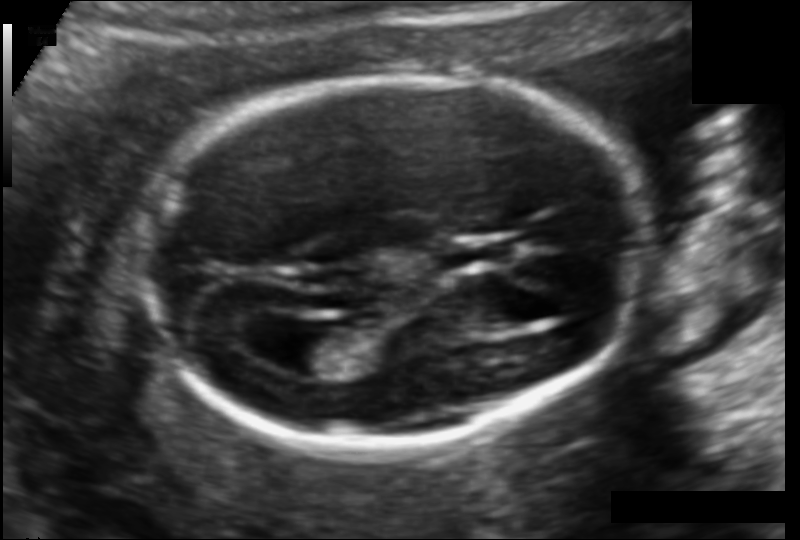
Fetal head ultrasound. Image width: 91.5 mm. Where is the fetal head?

Head bounding box: [135,75,647,445]